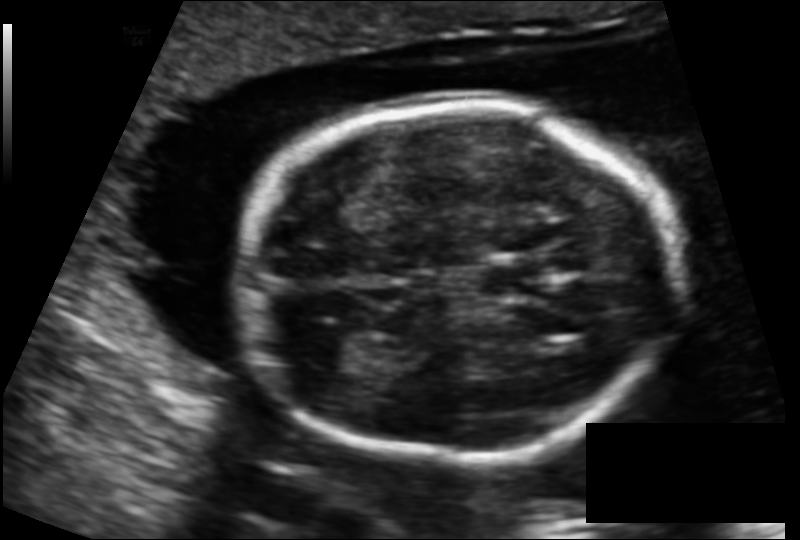
In this fetal head ultrasound, give the bounding box of the fetal head. Image width: 104.4 mm.

[239,103,679,465]